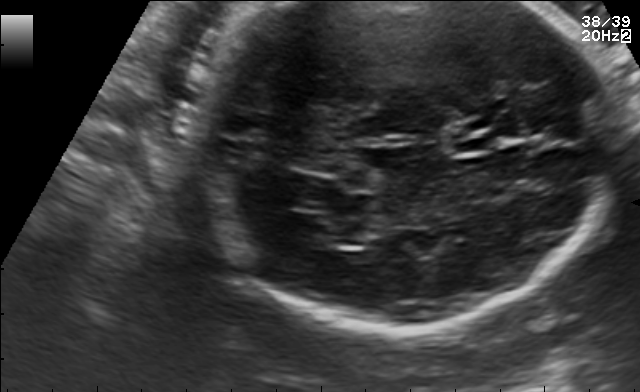
In this fetal brain, trans-cerebellum plane, give bounding boxes for the cavum septum pellucidum (CSP) and lateral ventricle (LV), where visible.

CSP: [448,129,494,159]
Lateral ventricle: [301,215,366,246]